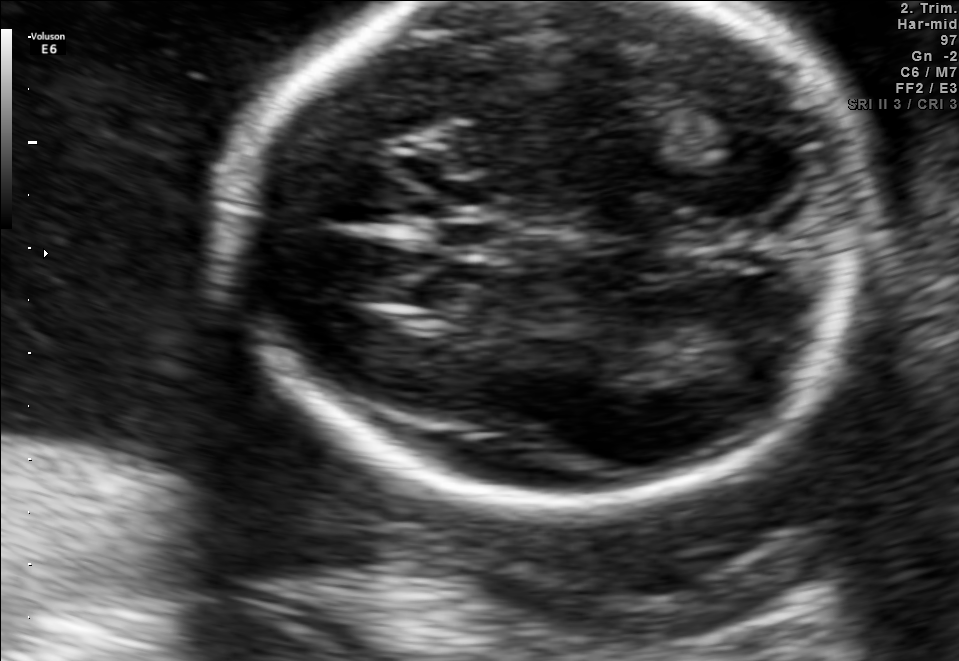
In this fetal brain, trans-thalamic plane, give the bounding box of the fetal head.

[222,2,867,503]